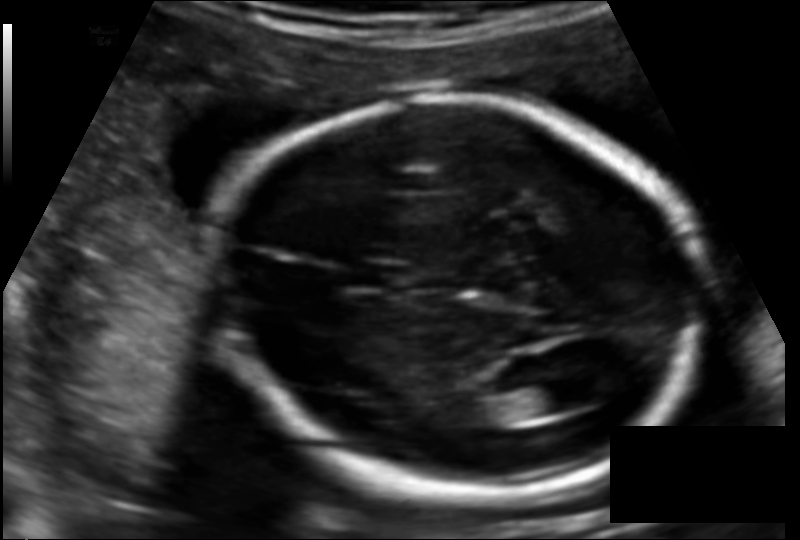
Estimate the fetal head circumference from this 2D ultrasound.

Head circumference: 178.5 mm (image width 99.4 mm).